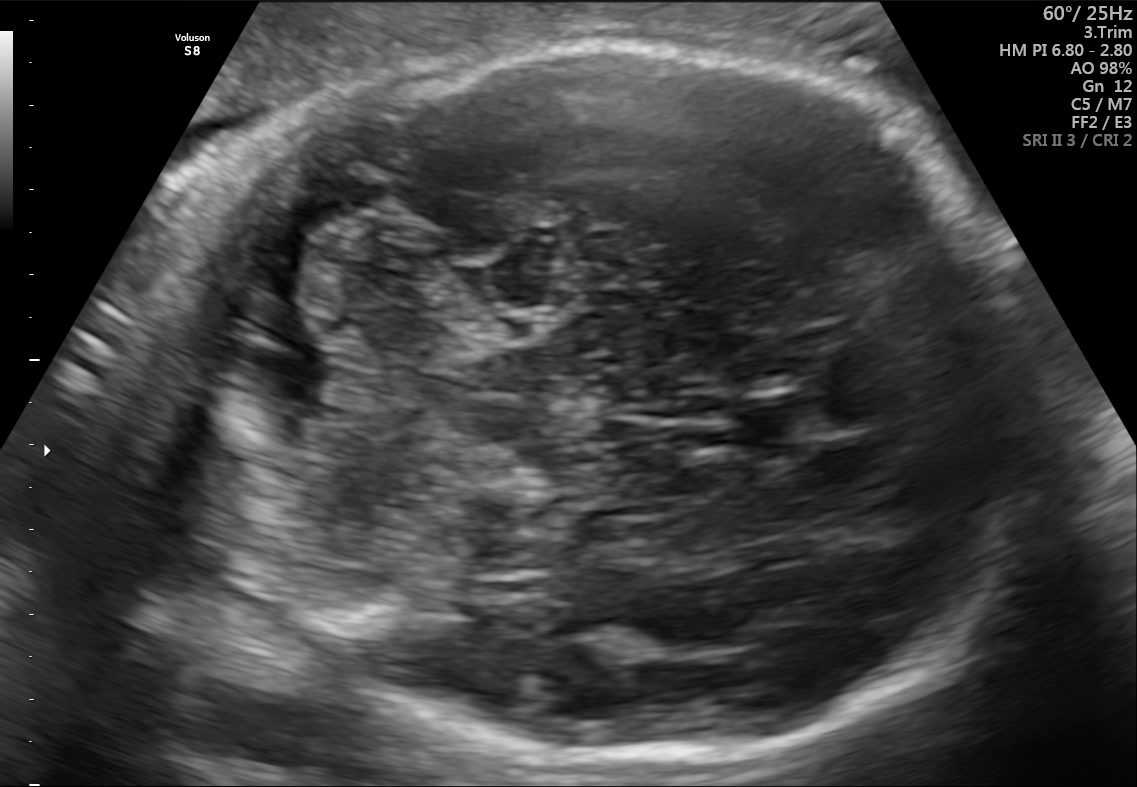
Fetal brain, trans-cerebellum plane. Where is the cavum septum pellucidum?

CSP bounding box: [732,386,832,461]